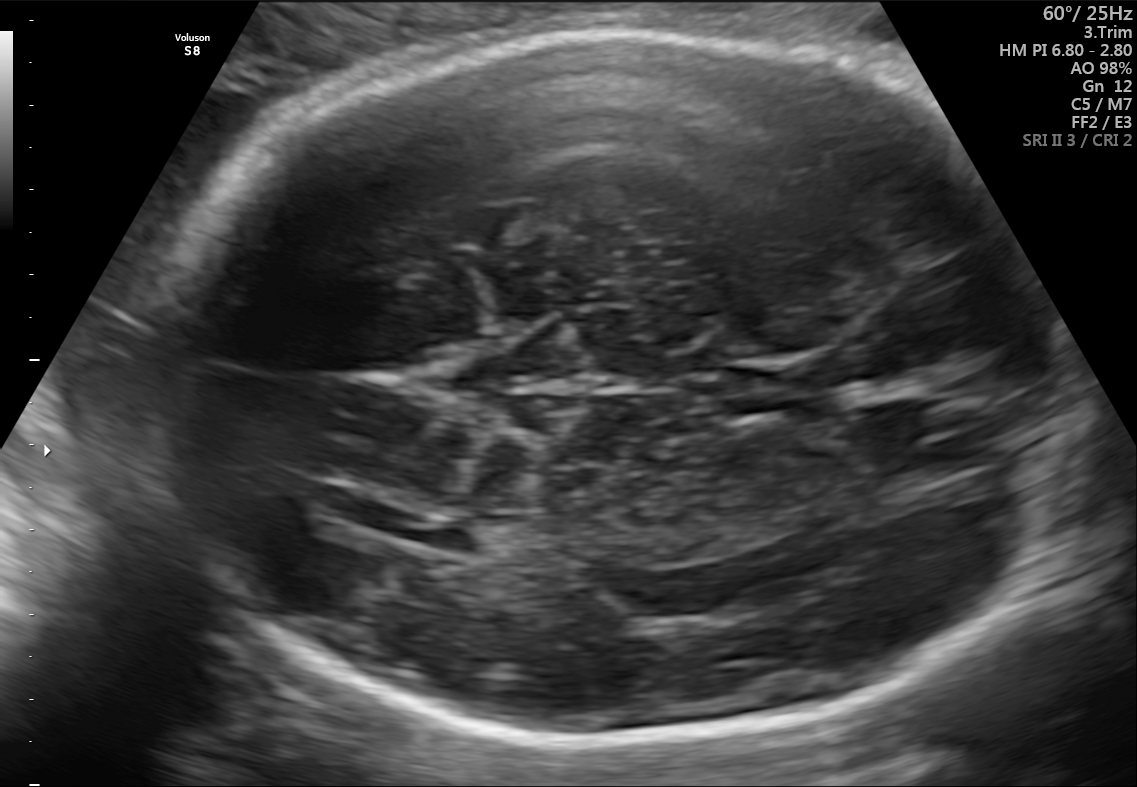
Fetal brain, trans-ventricular plane. Locate the fetal head.

Head: [139,25,1053,750]